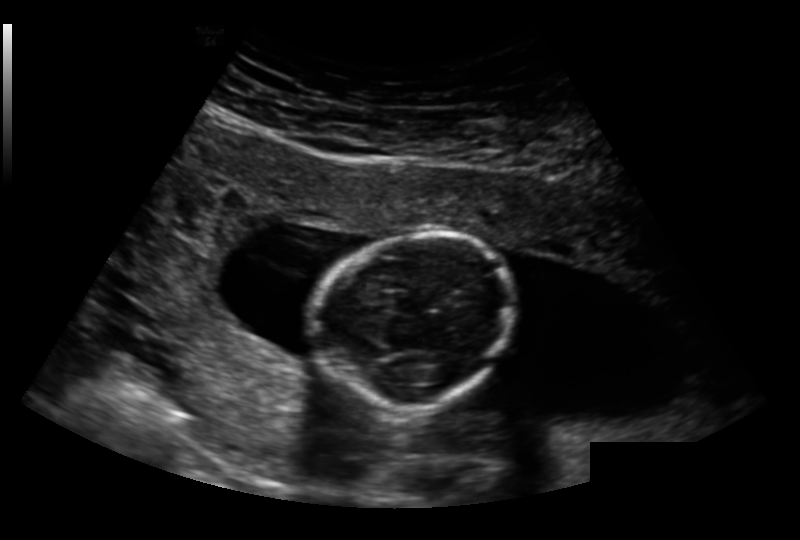
Fetal head ultrasound. Image width: 152.4 mm. Give [x1,y1,x2,y2] bounding boxes for each visible structure among: fetal head, CSP, LV.

Head: [319,233,516,410]